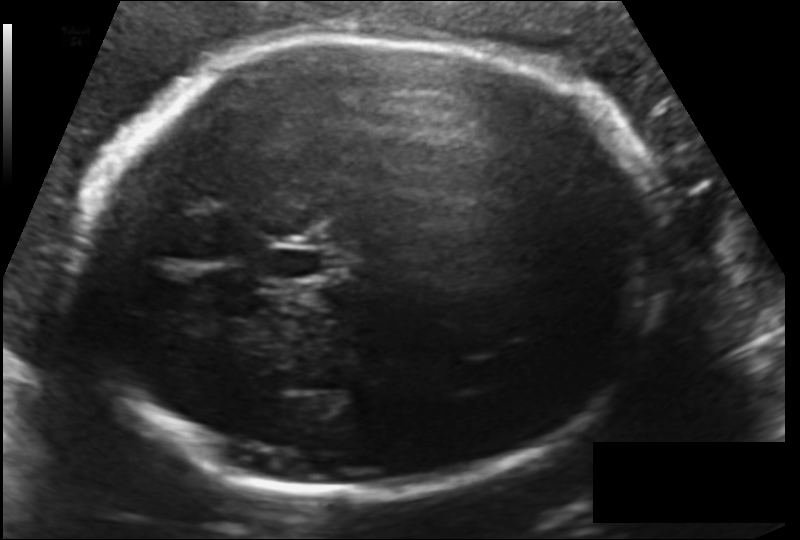
In this fetal head ultrasound, give bounding boxes for the head outline, cavum septum pellucidum (CSP), and lateral ventricle (LV), where visible. Image width: 122.1 mm.

Head: [74,35,666,498]
CSP: [265,244,330,282]